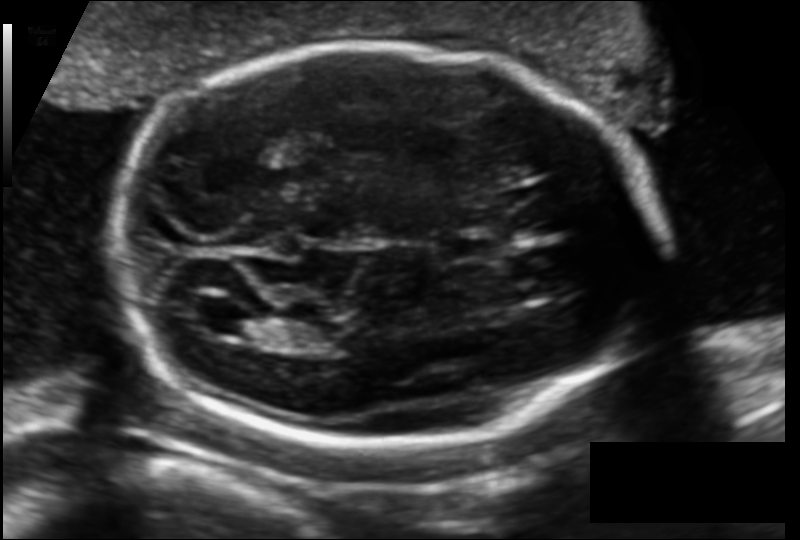
In this fetal head ultrasound, give the bounding box of the cavum septum pellucidum. Image width: 103.4 mm.

[437,228,507,266]